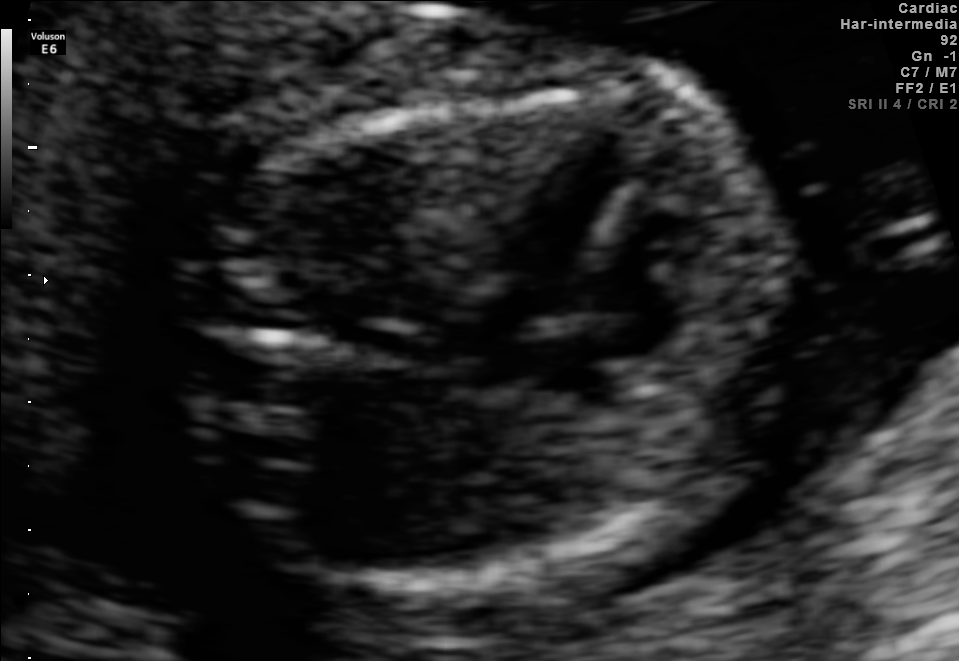
Which standard ultrasound plane is shown: fetal abdomen, fetal brain, fetal femur, fetal thorax, maternal cervix, or other? If it's fetal brain and one of the three standard brain planes (trans-thalamic, trans-cerebellum, trans-ventricular), name which.

Fetal thorax